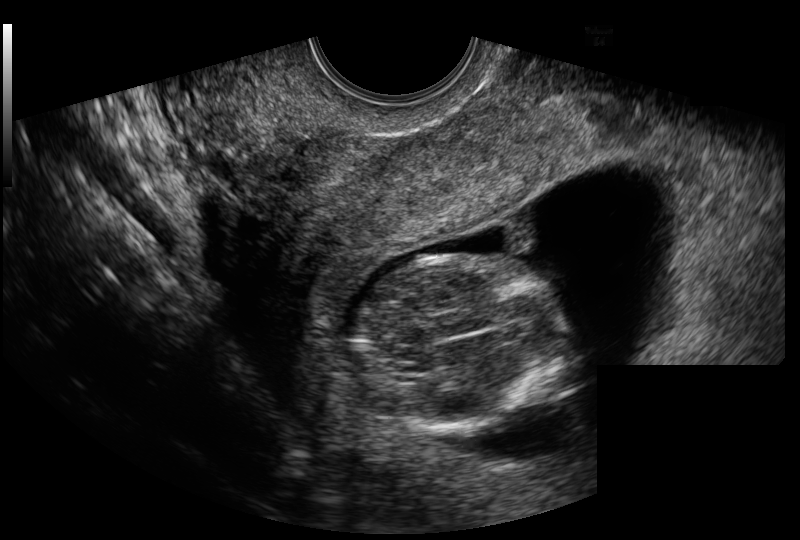
Fetal head ultrasound. Image width: 103.2 mm. Where is the fetal head?

Head bounding box: [356,256,569,433]